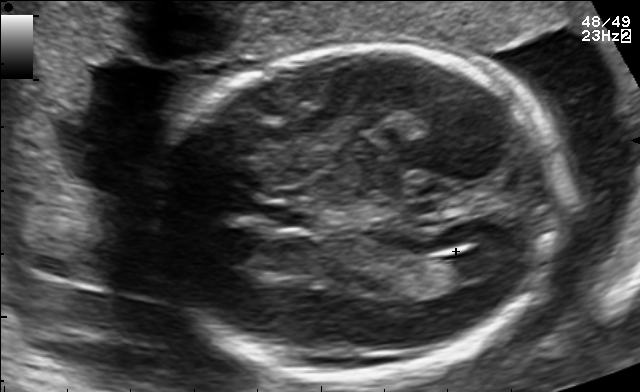
Fetal brain, trans-ventricular plane. Give [x1,y1,x2,y2] bounding boxes for each visible structure among: fetal head, CSP, LV.

Head: [158,43,573,384]
CSP: [253,198,322,235]
Lateral ventricle: [437,241,510,287]